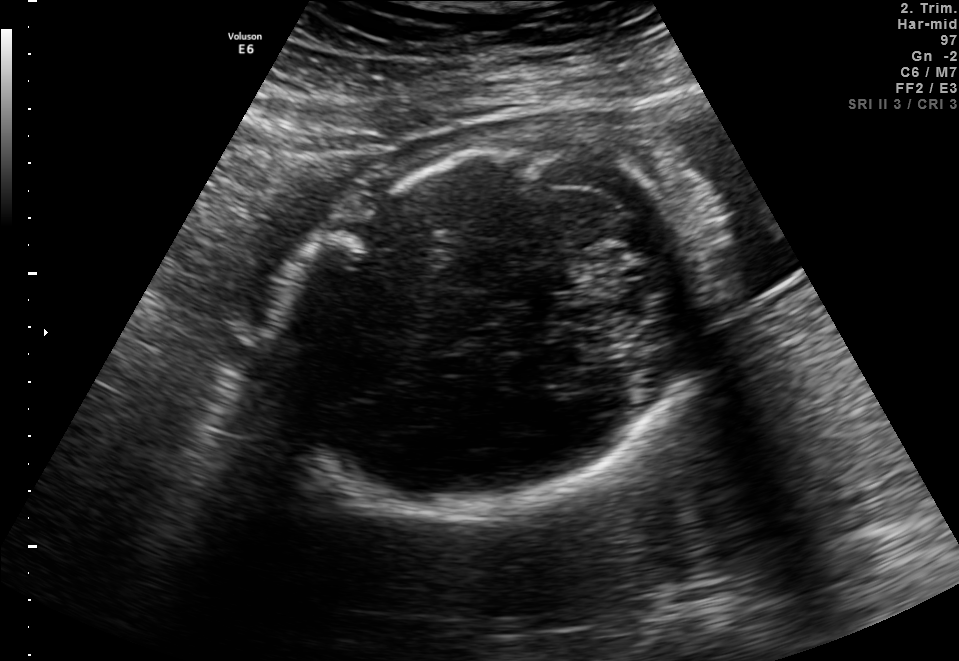
Fetal brain, trans-cerebellum plane. Locate the fetal head.

Head: [275,146,702,513]